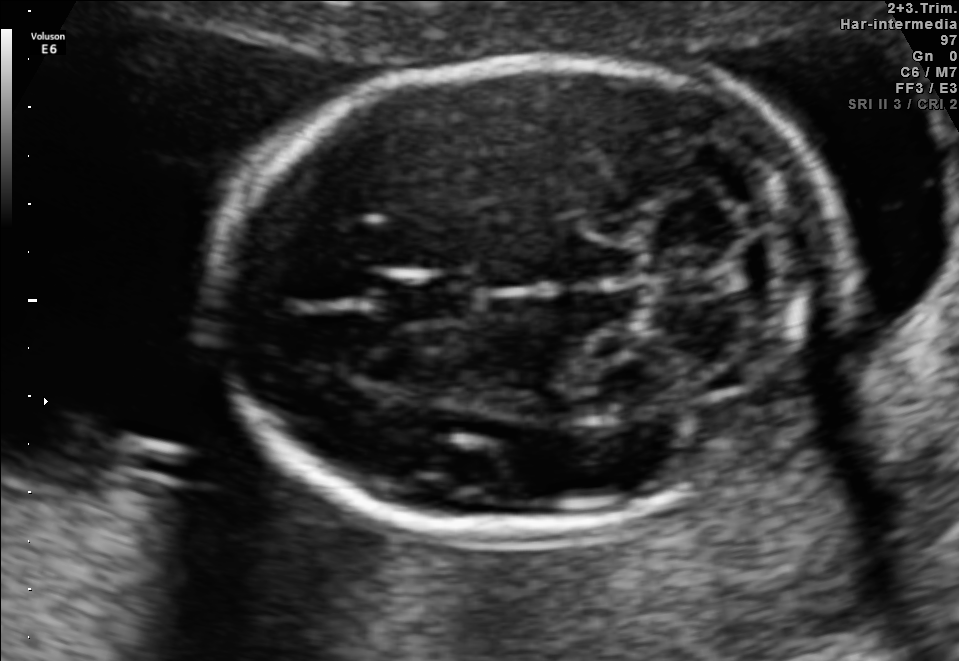
Fetal brain, trans-cerebellum plane. Locate the fetal head.

Head: [204,57,845,526]